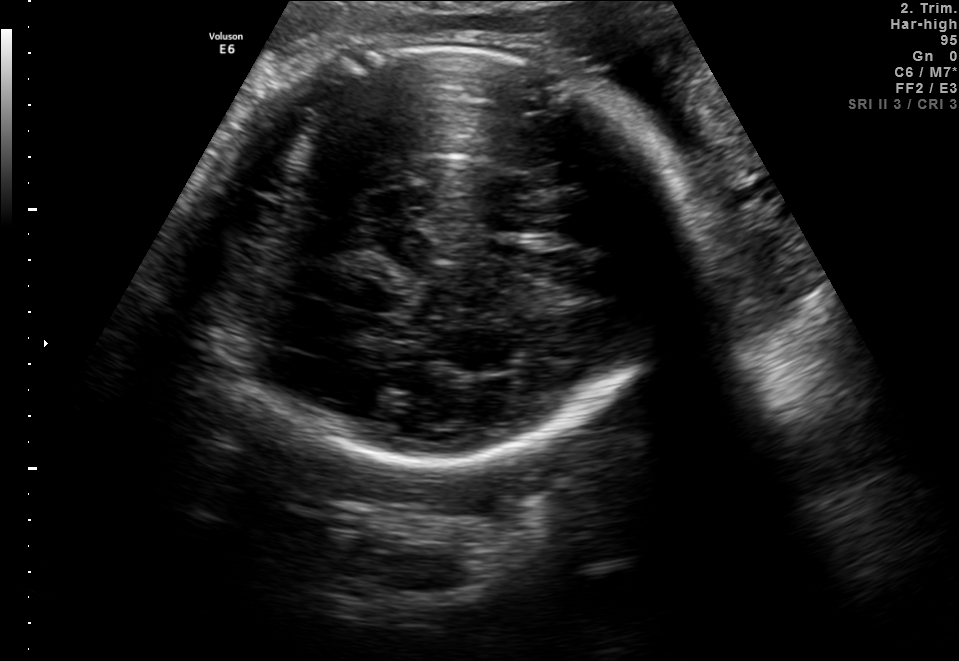
In this fetal brain, trans-thalamic plane, give bounding boxes for the head outline, cavum septum pellucidum (CSP), and lateral ventricle (LV), where visible.

Head: [179,43,674,464]